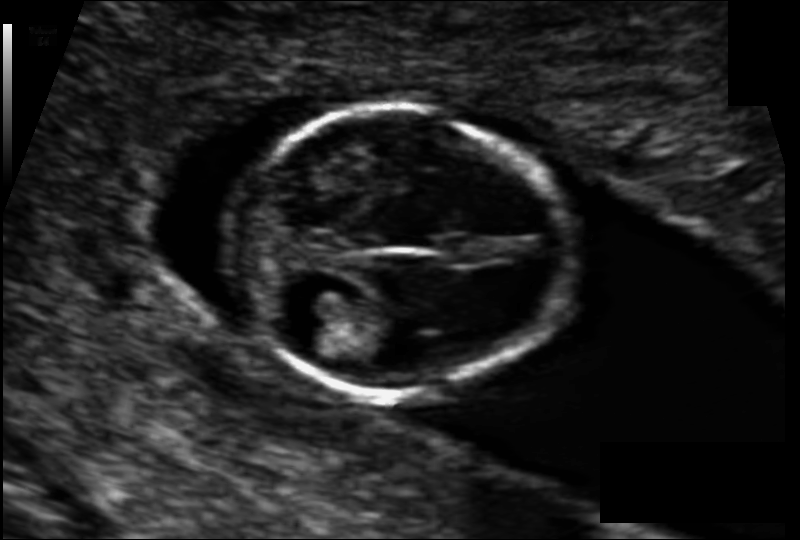
Measure the fetal head circumference shown in this ultrasound image. Image width: 63.0 mm.

Head circumference: 78.5 mm.